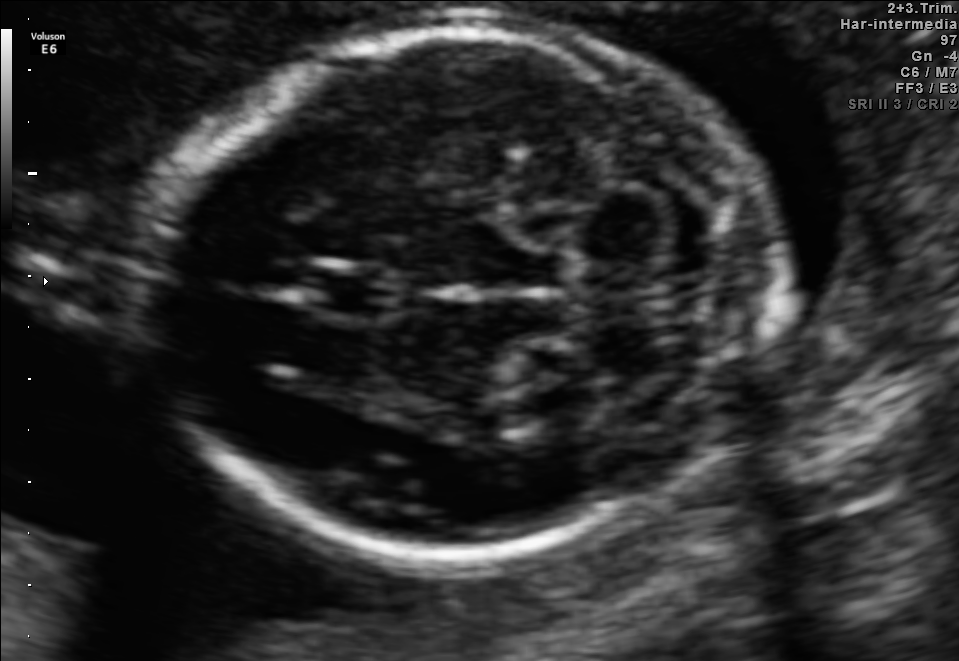
Fetal brain, trans-cerebellum plane. Locate the cavum septum pellucidum.

CSP: [300,261,398,326]